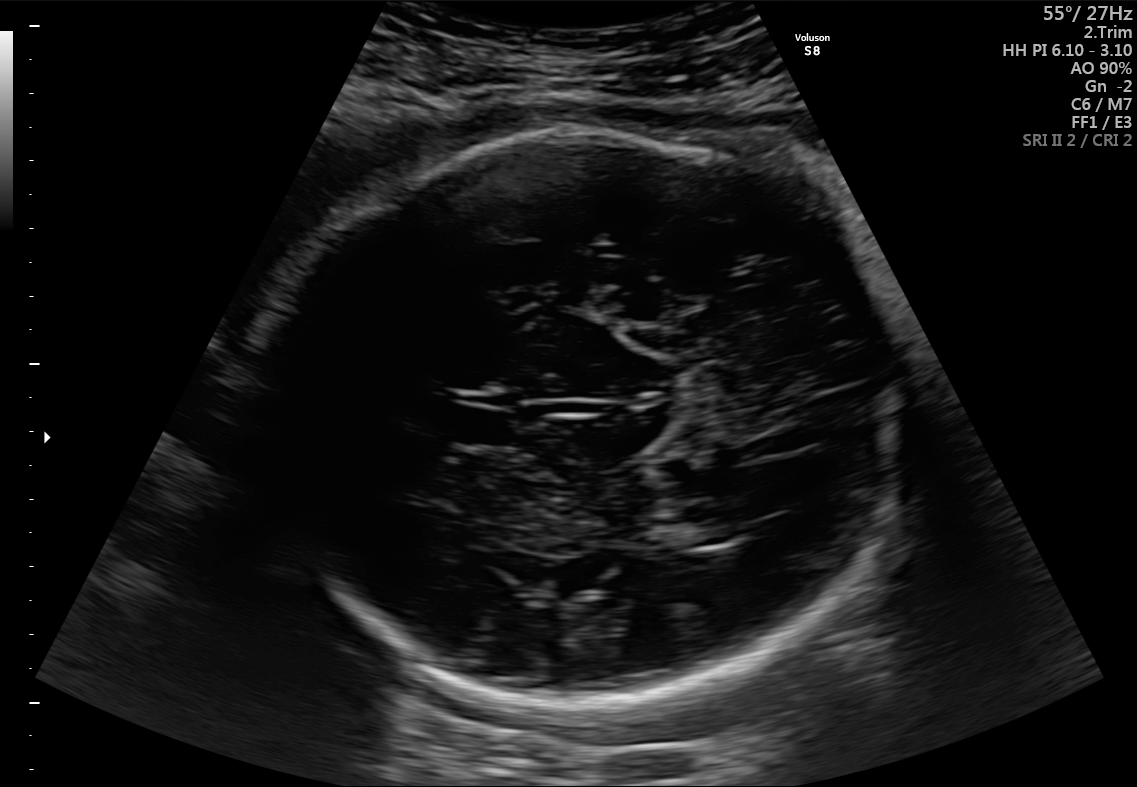
Fetal brain, trans-thalamic plane. Locate the cavum septum pellucidum.

CSP: [446,403,515,446]